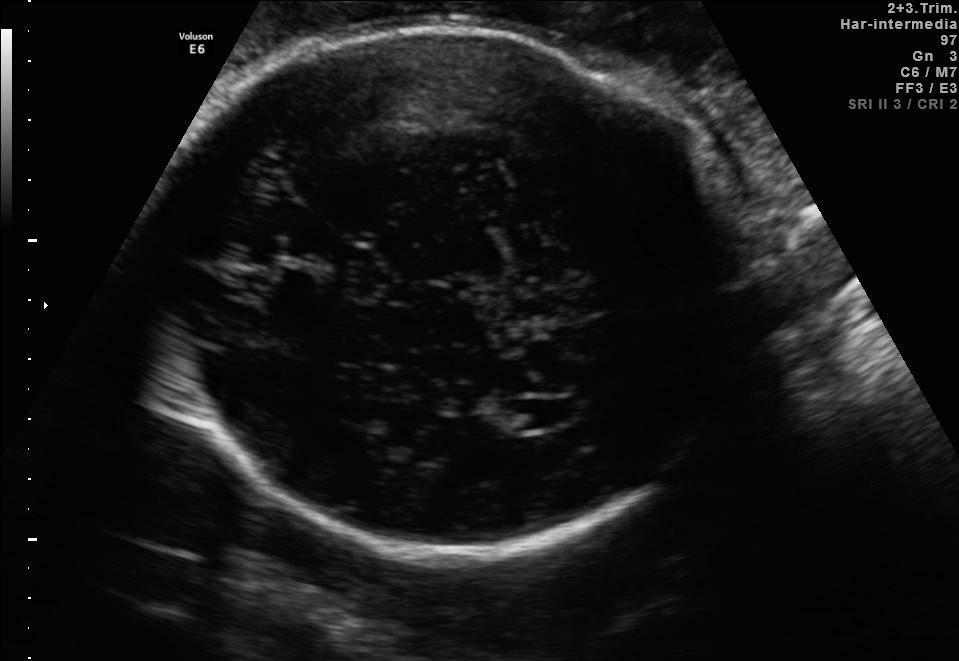
In this fetal brain, trans-ventricular plane, give the bounding box of the fetal head.

[147,22,762,559]